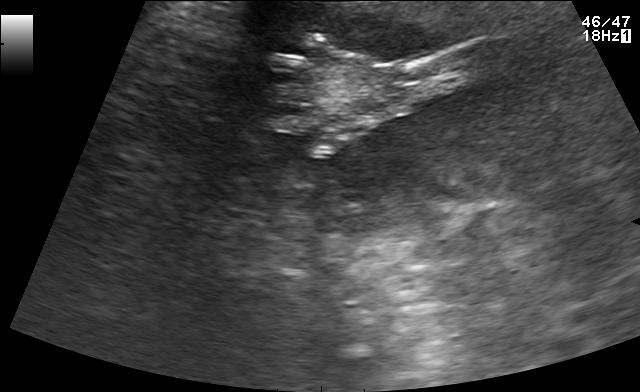
Identify the standard plane in this ultrasound image: fetal abdomen, fetal brain, fetal femur, fetal thorax, maternal cervix, or other. If it's fetal brain and one of the three standard brain planes (trans-thalamic, trans-cerebellum, trans-ventricular), name which.

Other